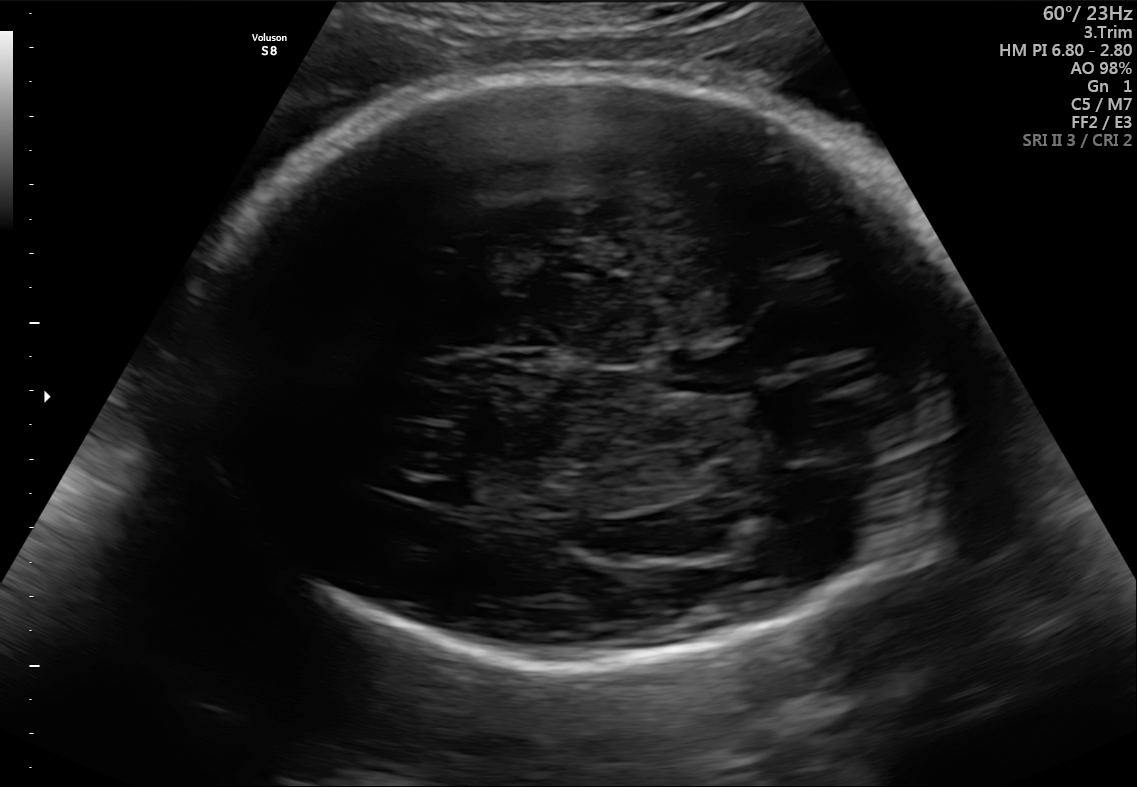
Fetal brain, trans-thalamic plane. Locate the fetal head.

Head: [180,73,964,669]